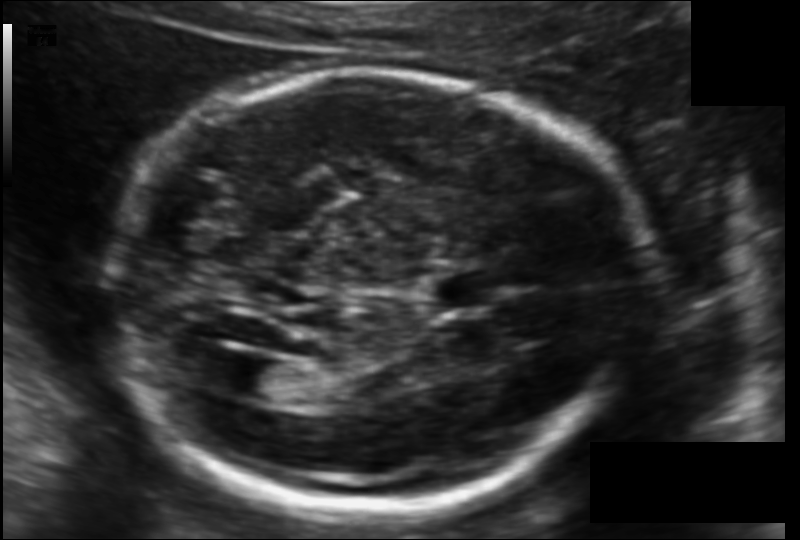
In this fetal head ultrasound, give the bounding box of the lateral ventricle. Image width: 95.3 mm.

[221,355,293,402]